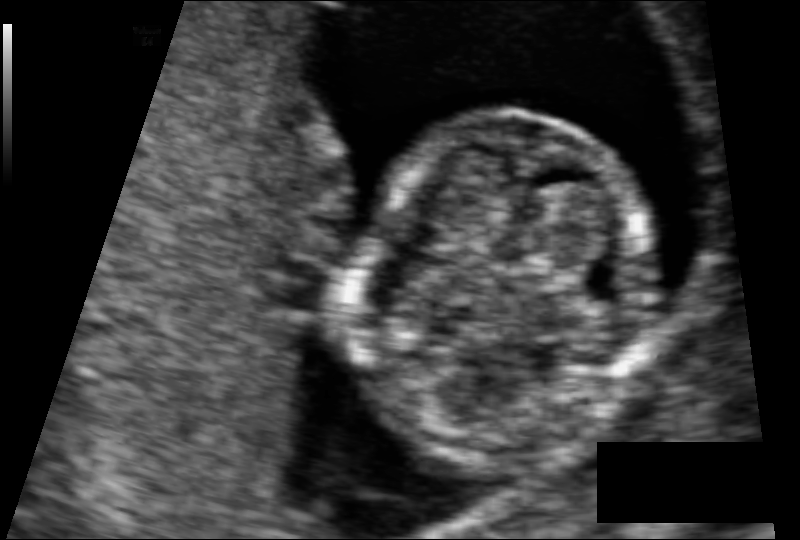
From this fetal ultrasound, estimate the head circumference (image width 58.9 mm).

Head circumference: 79.0 mm.